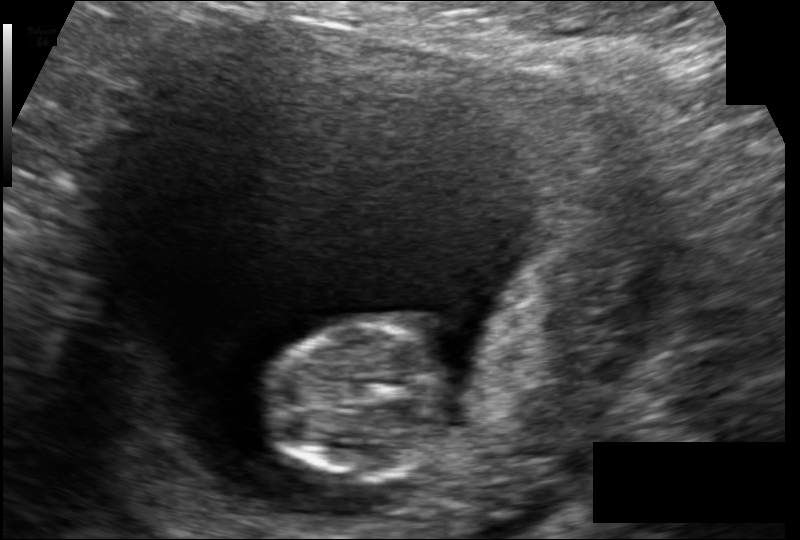
Measure the fetal head circumference shown in this ultrasound image. Image width: 93.6 mm.

Head circumference: 65.7 mm.